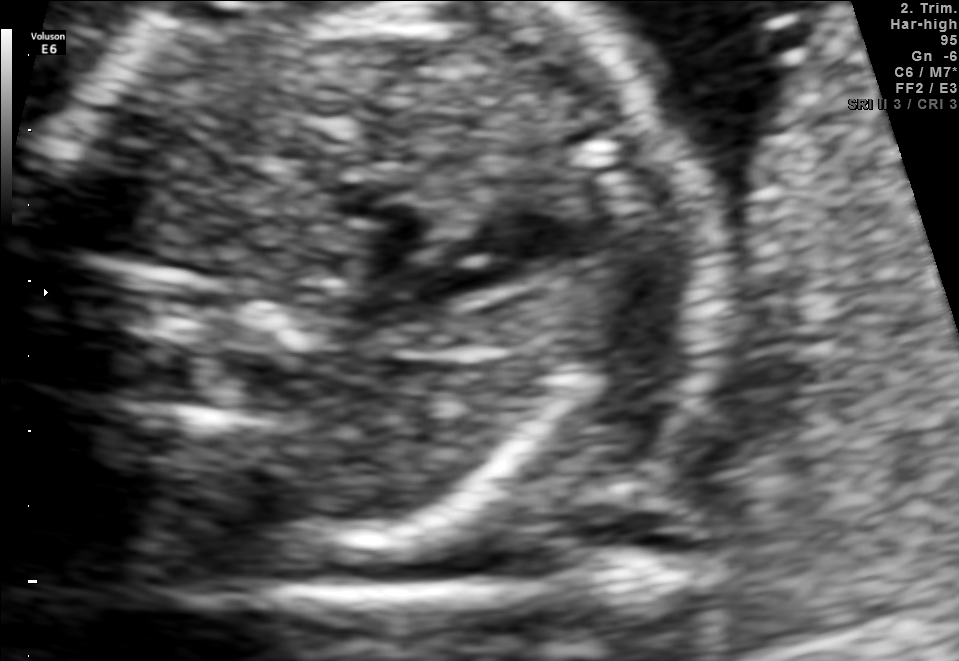
This is a 2D ultrasound frame. Does it show fetal abdomen, fetal brain, fetal femur, fetal thorax, maternal cervix, or other? If it's fetal brain and one of the three standard brain planes (trans-thalamic, trans-cerebellum, trans-ventricular), name which.

Other